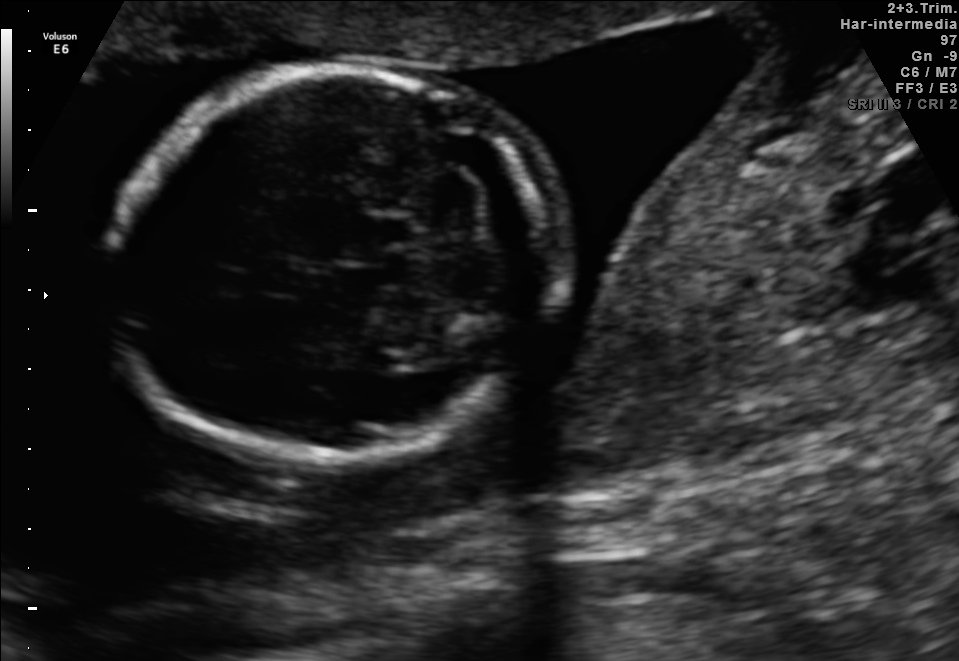
Classify this ultrasound image as one of these — fetal abdomen, fetal brain, fetal femur, fetal thorax, maternal cervix, or other. If it's fetal brain and one of the three standard brain planes (trans-thalamic, trans-cerebellum, trans-ventricular), name which.

Fetal brain (trans-cerebellum plane)